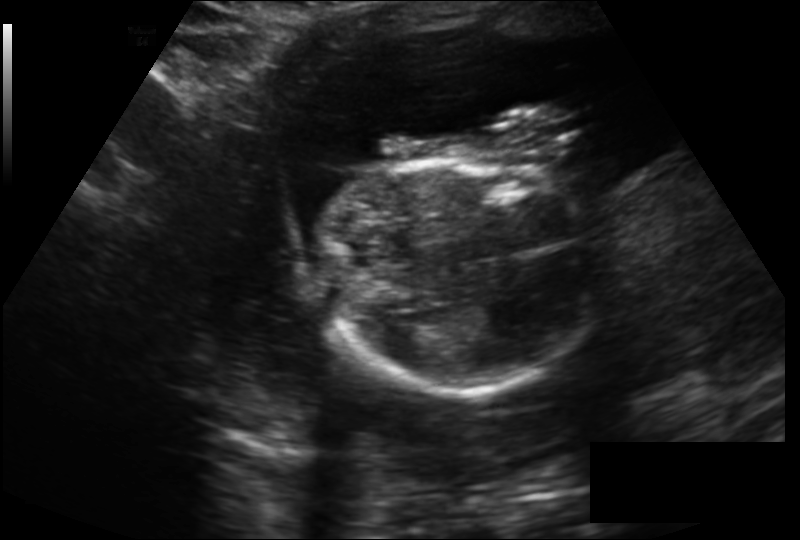
Measure the fetal head circumference shown in this ultrasound image. Image width: 155.8 mm.

Head circumference: 160.8 mm.